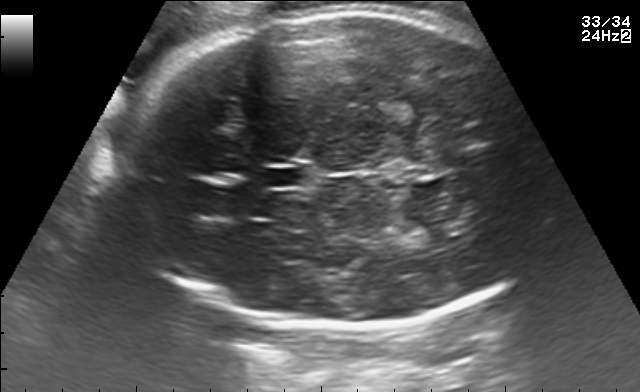
Fetal brain, trans-thalamic plane. Locate the fetal head.

Head: [119,11,547,329]